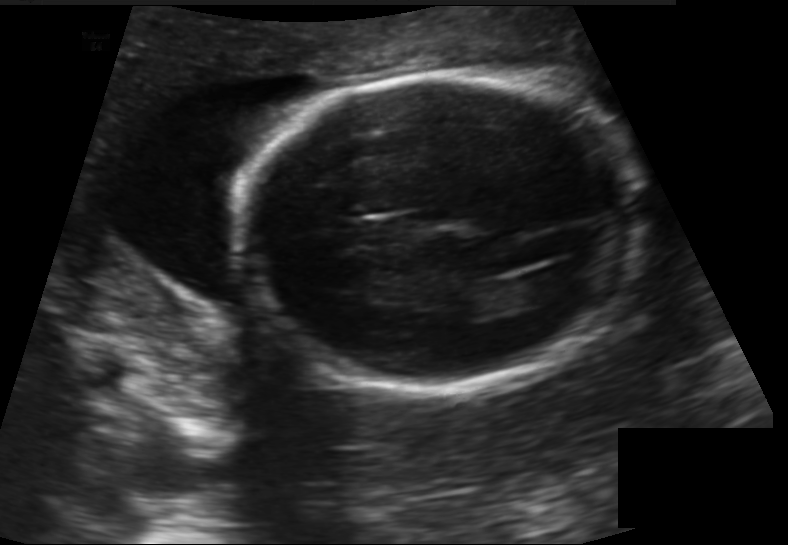
In this fetal head ultrasound, give the bounding box of the lateral ventricle. Image width: 122.2 mm.

[517,259,589,308]